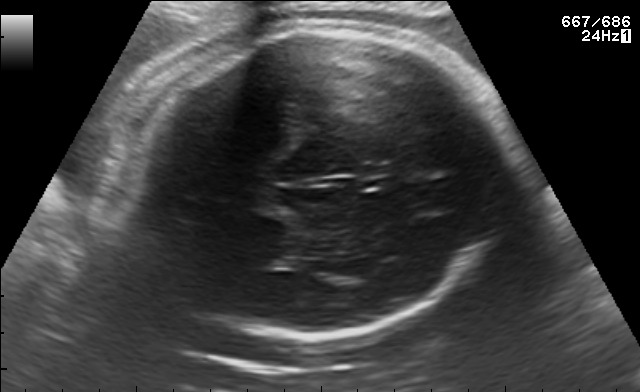
In this fetal brain, trans-thalamic plane, give the bounding box of the fetal head.

[119,26,508,336]